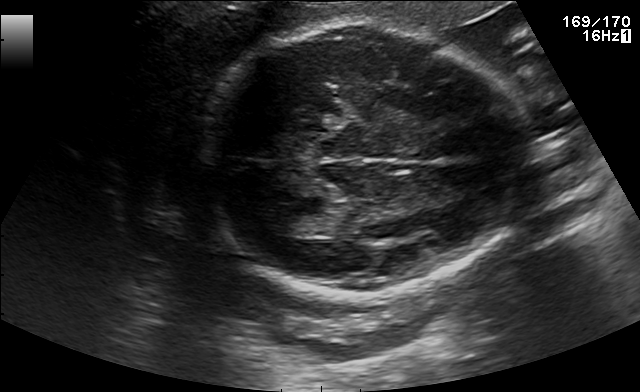
Fetal brain, trans-thalamic plane. Locate the fetal head.

Head: [196,23,530,297]